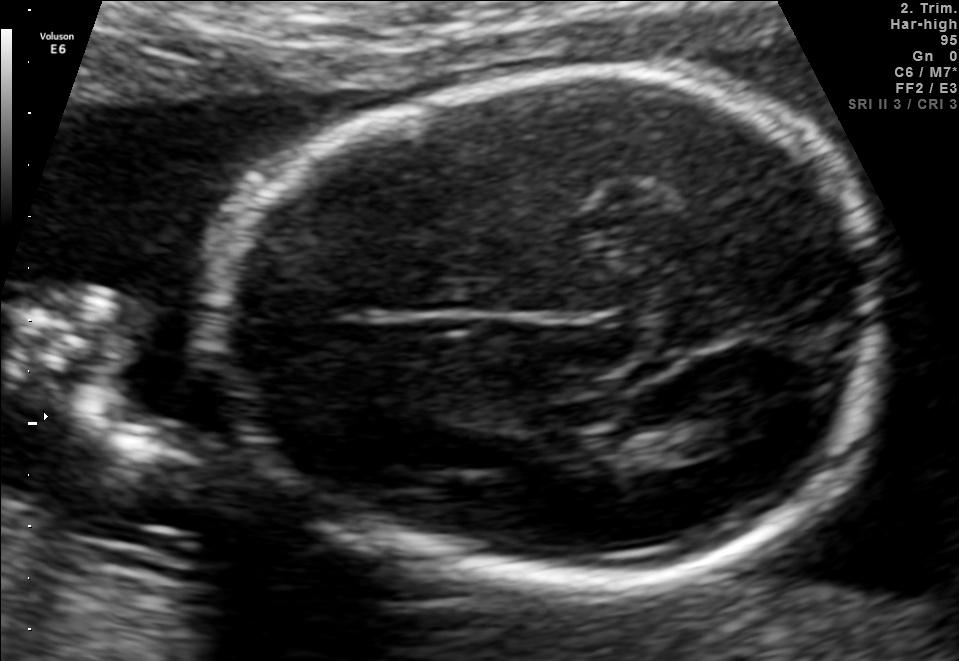
Fetal brain, trans-thalamic plane. Where is the fetal head?

Head bounding box: [215,73,890,588]